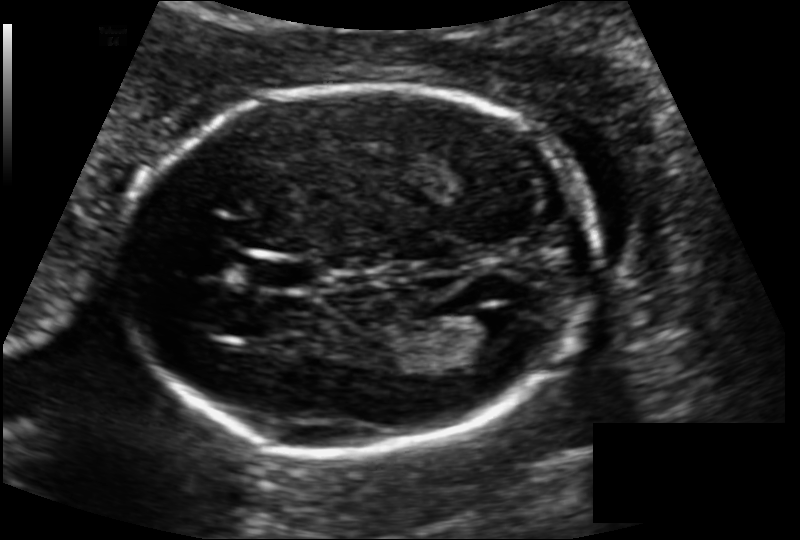
Estimate the fetal head circumference from this 2D ultrasound. Image width: 99.0 mm.

Head circumference: 170.1 mm.